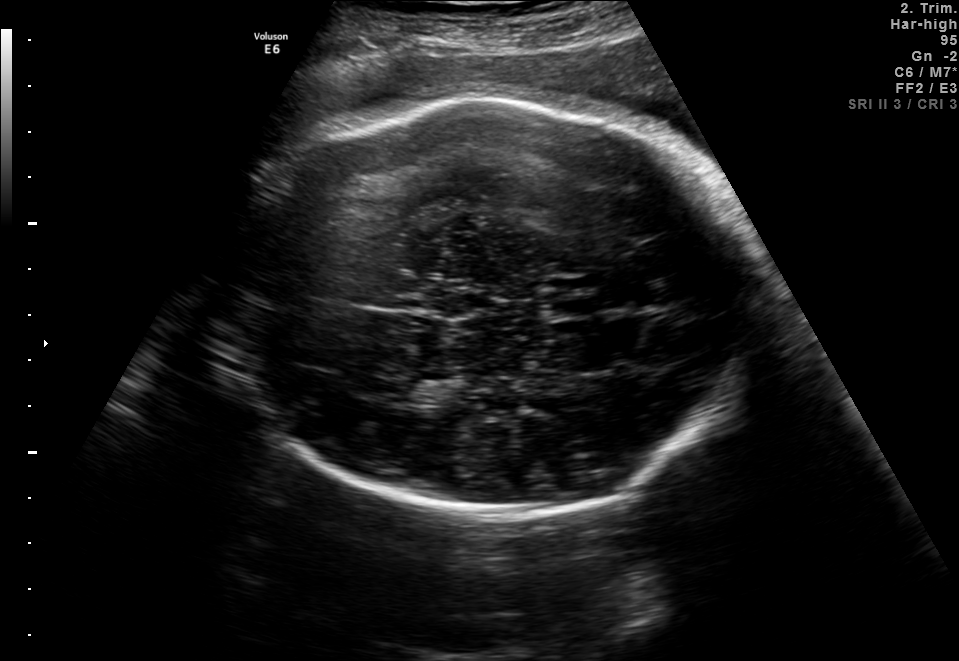
Fetal brain, trans-thalamic plane. Locate the cavum septum pellucidum.

CSP: [545,292,599,323]